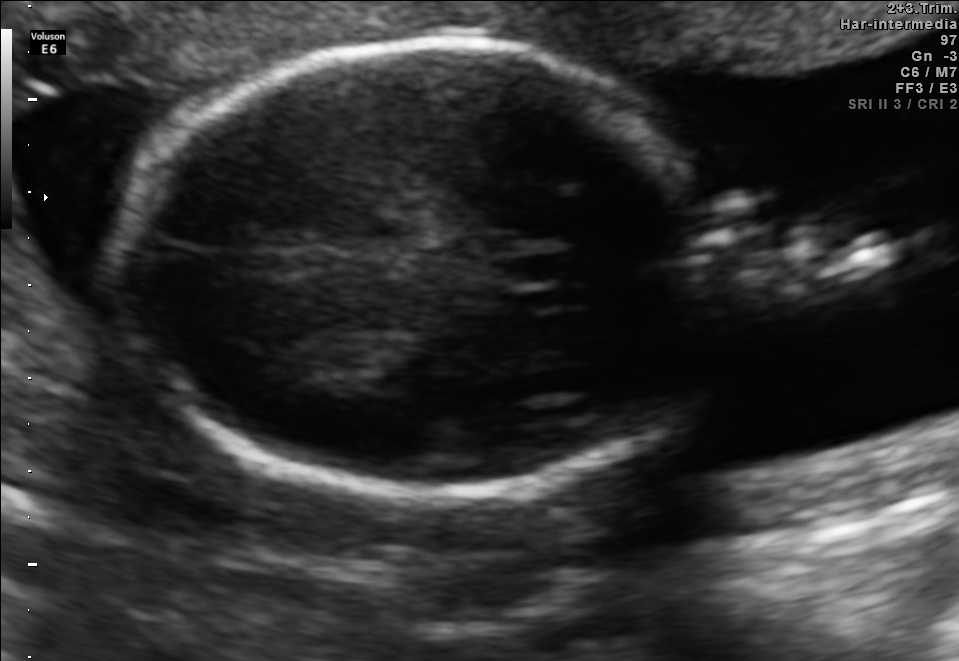
Fetal brain, trans-thalamic plane. Locate the fetal head and, if visible, the cavum septum pellucidum (CSP) and lateral ventricle (LV). Give bounding boxes as [x1,y1,x2,y2].

Head: [112,44,735,489]